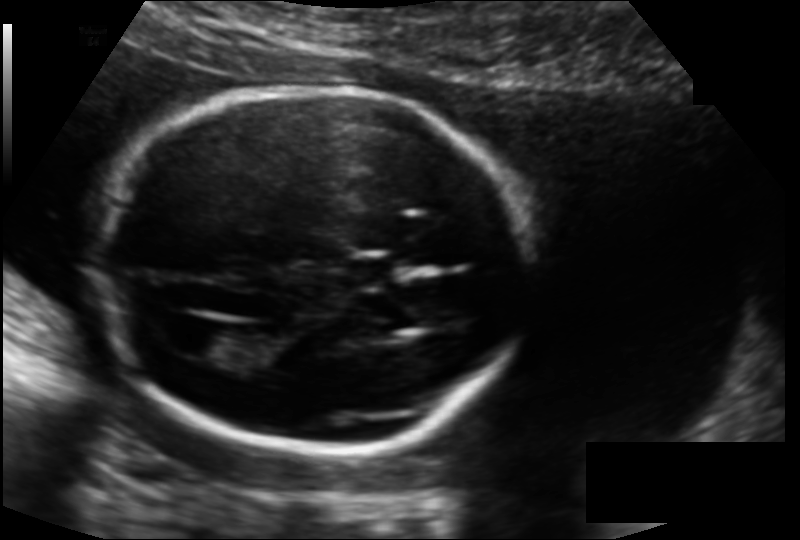
Estimate the fetal head circumference from this 2D ultrasound. Image width: 107.7 mm.

Head circumference: 174.6 mm.